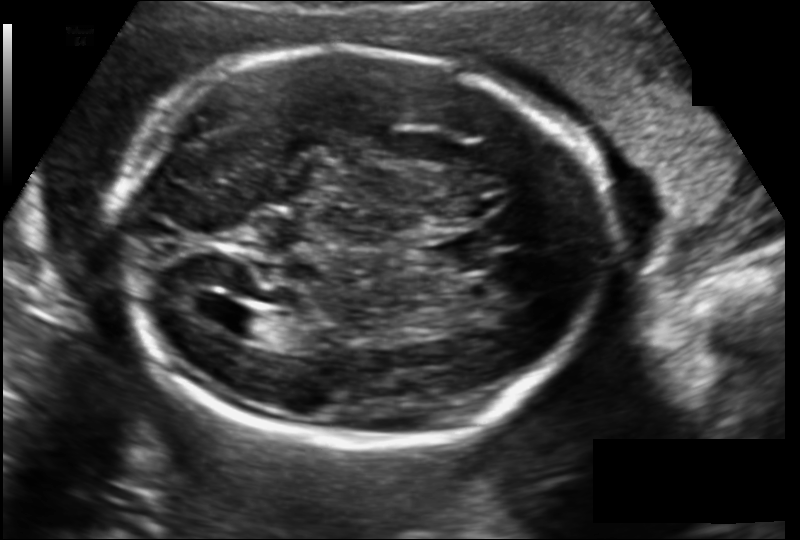
Fetal head ultrasound. Image width: 119.2 mm. Where is the cavum septum pellucidum?

CSP bounding box: [425,230,487,278]